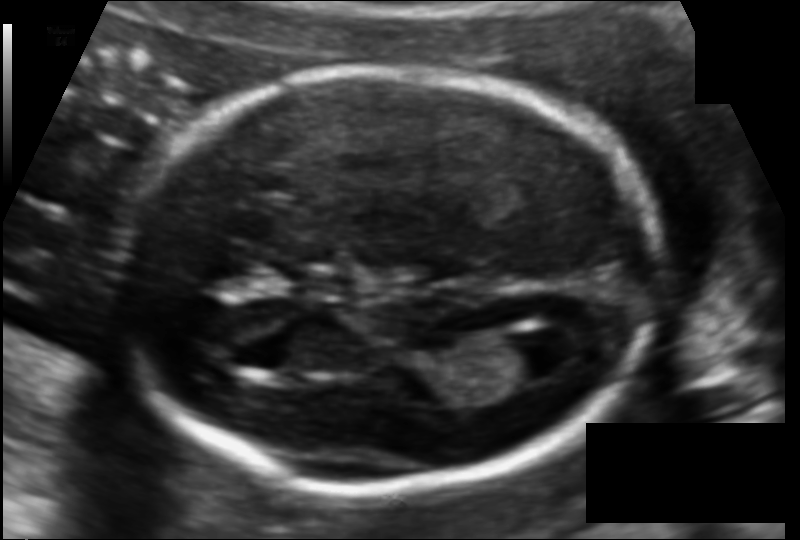
Fetal head ultrasound. Image width: 85.9 mm. Locate the lateral ventricle.

Lateral ventricle: [485,322,573,392]